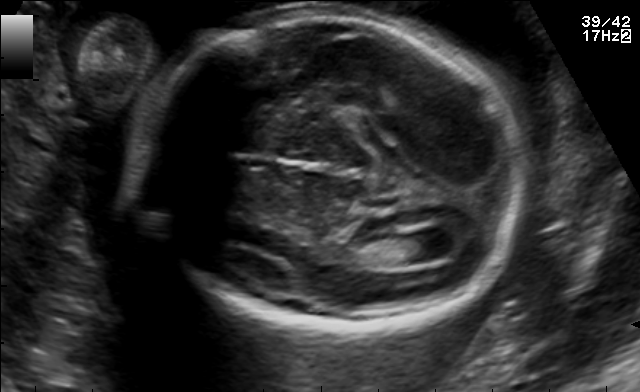
In this fetal brain, trans-ventricular plane, give bounding boxes for the head outline, cavum septum pellucidum (CSP), and lateral ventricle (LV), where visible.

Head: [128,3,537,334]
Lateral ventricle: [402,230,460,265]